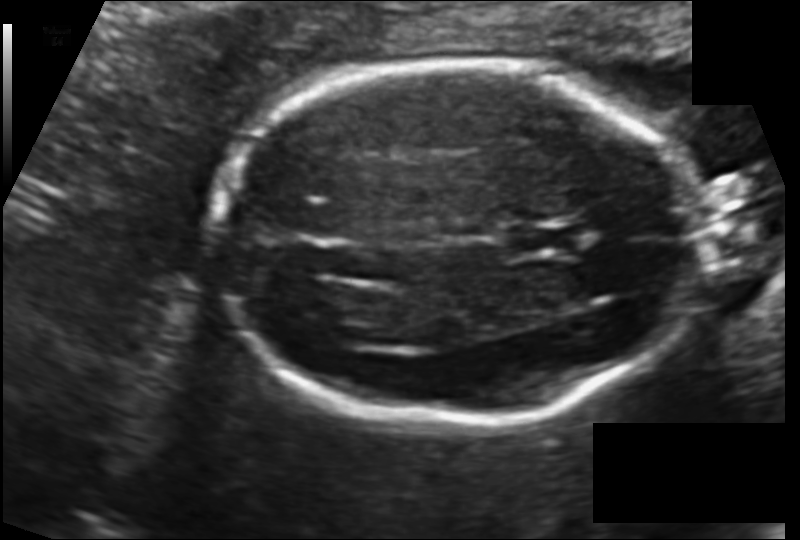
From this fetal ultrasound, estimate the head circumference (image width 98.3 mm).

Head circumference: 169.3 mm.